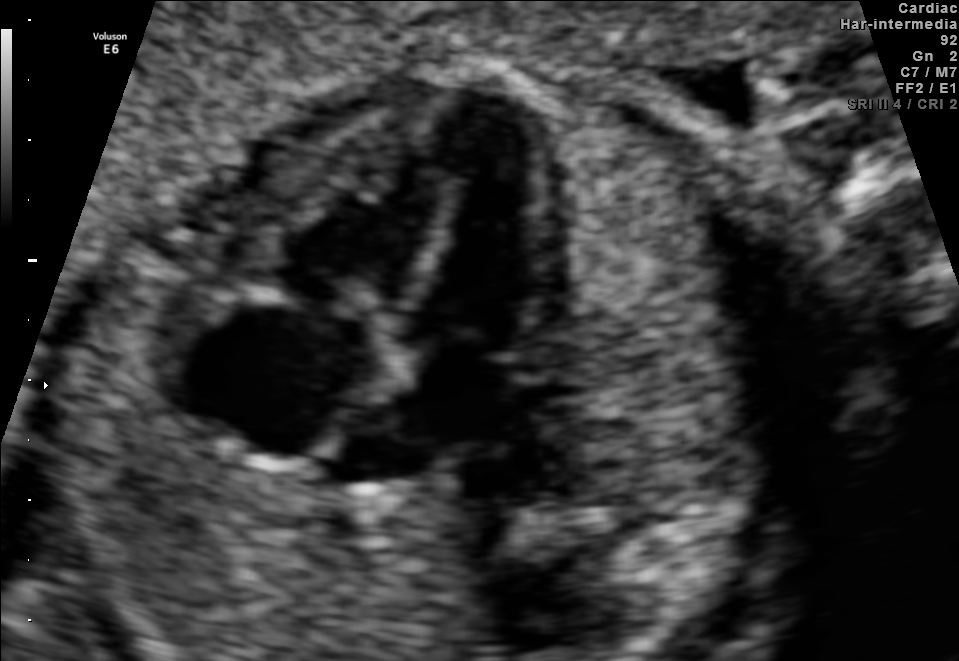
Which standard ultrasound plane is shown: fetal abdomen, fetal brain, fetal femur, fetal thorax, maternal cervix, or other? If it's fetal brain and one of the three standard brain planes (trans-thalamic, trans-cerebellum, trans-ventricular), name which.

Fetal thorax